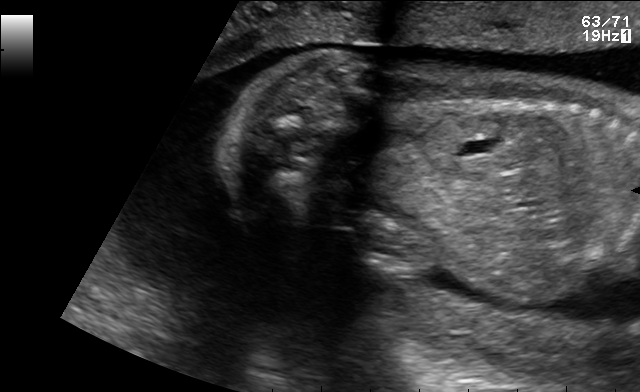
Classify this ultrasound image as one of these — fetal abdomen, fetal brain, fetal femur, fetal thorax, maternal cervix, or other. If it's fetal brain and one of the three standard brain planes (trans-thalamic, trans-cerebellum, trans-ventricular), name which.

Other